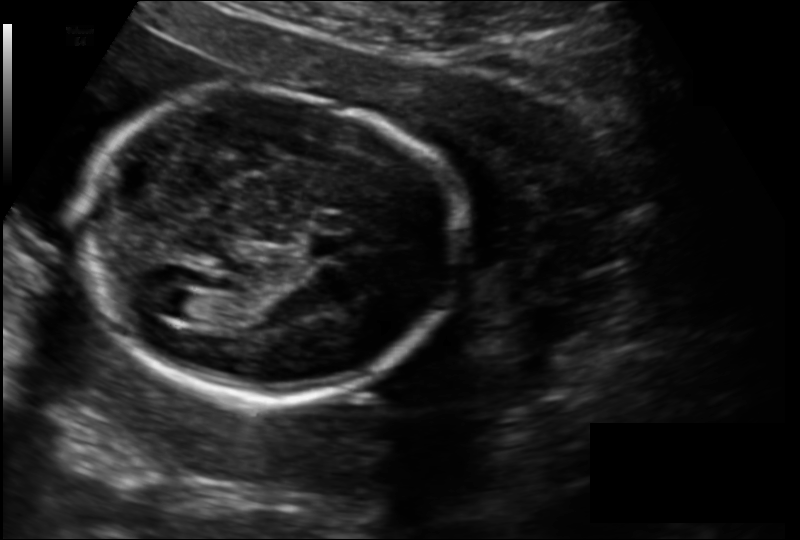
Fetal head ultrasound. Image width: 119.1 mm. Where is the cavum septum pellucidum?

CSP bounding box: [306,233,345,260]